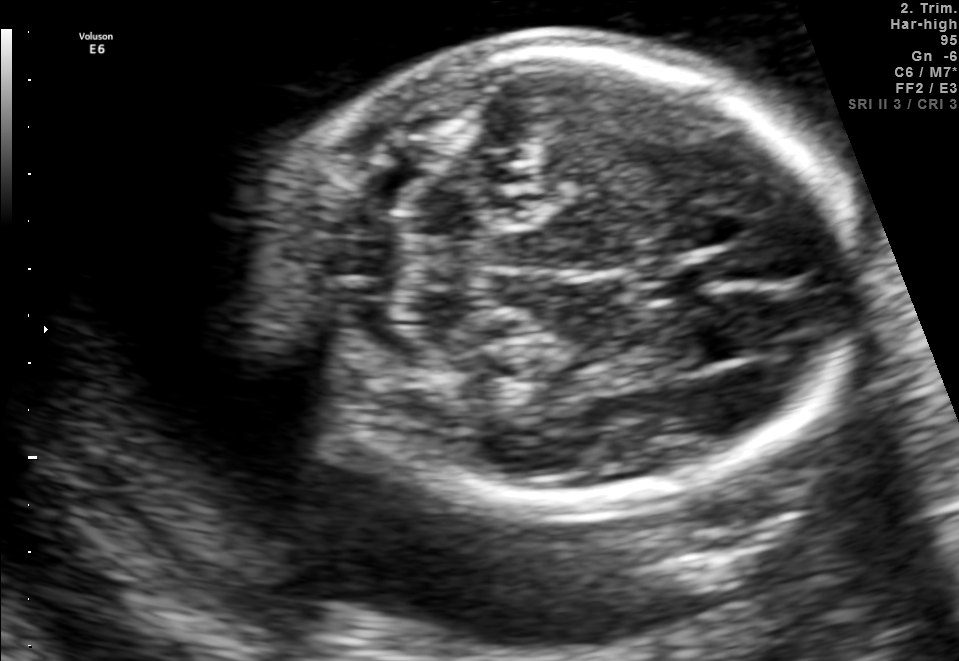
Fetal brain, trans-cerebellum plane. Locate the fetal head and, if visible, the cavum septum pellucidum (CSP) and lateral ventricle (LV). Give bounding boxes as [x1,y1,x2,y2].

Head: [253,43,862,498]
CSP: [636,247,723,306]